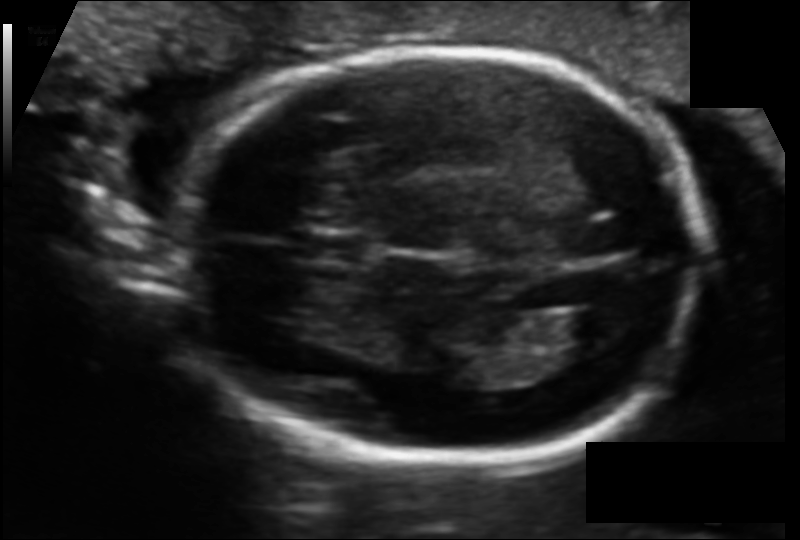
Fetal head ultrasound. Image width: 86.3 mm. Locate the lateral ventricle.

Lateral ventricle: [546,298,627,365]